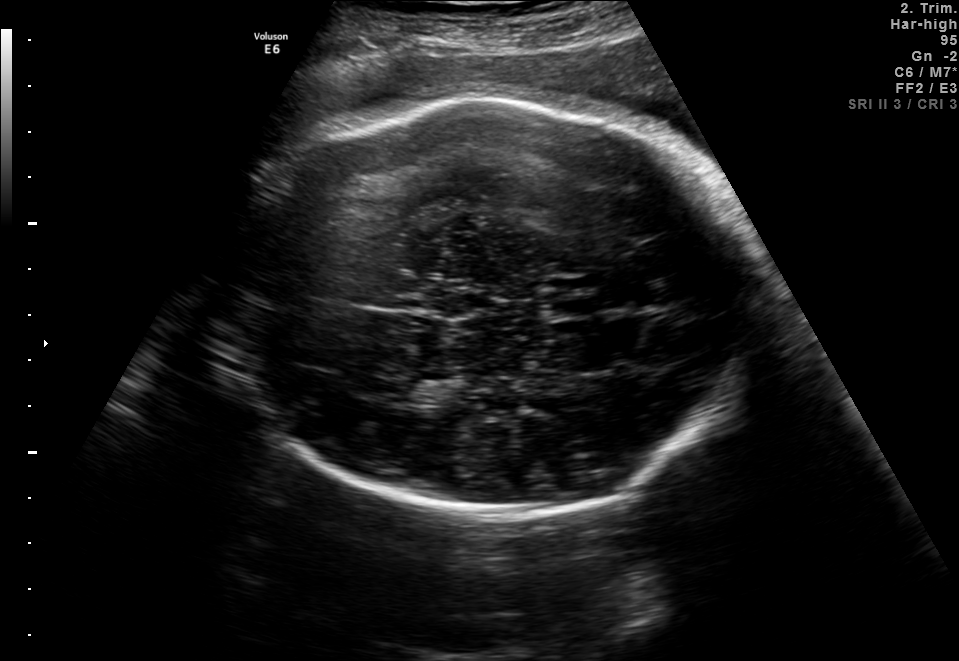
Fetal brain, trans-thalamic plane. Where is the cavum septum pellucidum?

CSP bounding box: [545,292,599,323]